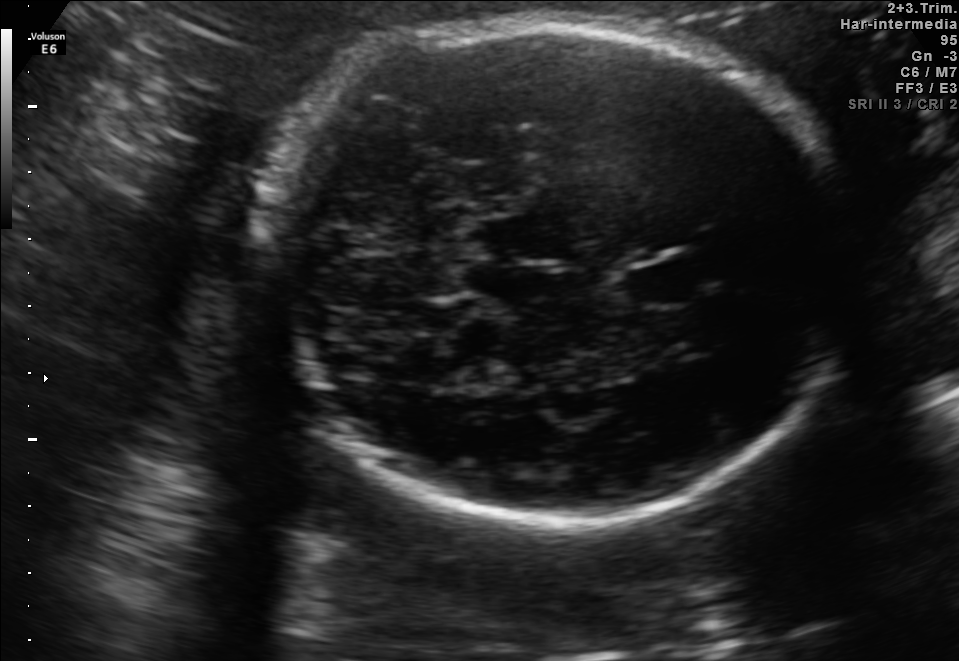
Fetal brain, trans-cerebellum plane. Locate the fetal head and, if visible, the cavum septum pellucidum (CSP) and lateral ventricle (LV). Give bounding boxes as [x1,y1,x2,y2].

Head: [263,16,856,525]
CSP: [623,247,711,316]